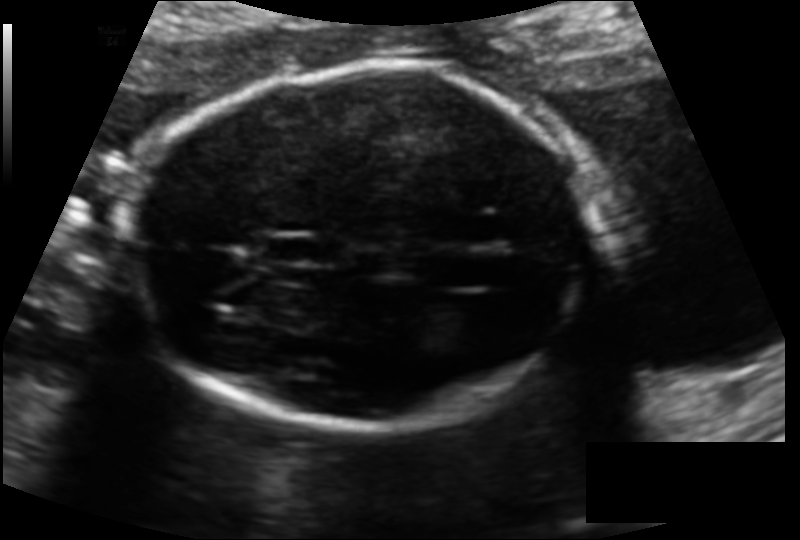
Fetal head ultrasound. Image width: 101.0 mm. Where is the fetal head?

Head bounding box: [127,65,591,429]